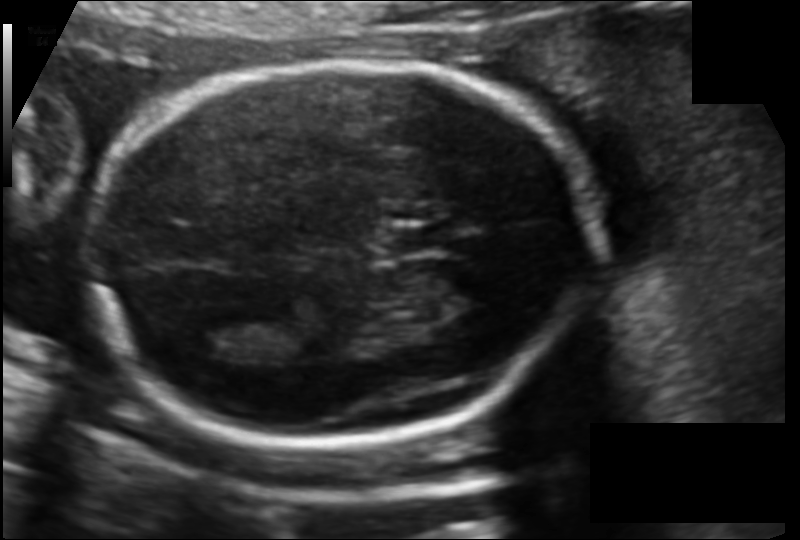
Estimate the fetal head circumference from this 2D ultrasound. Image width: 96.2 mm.

Head circumference: 174.1 mm.